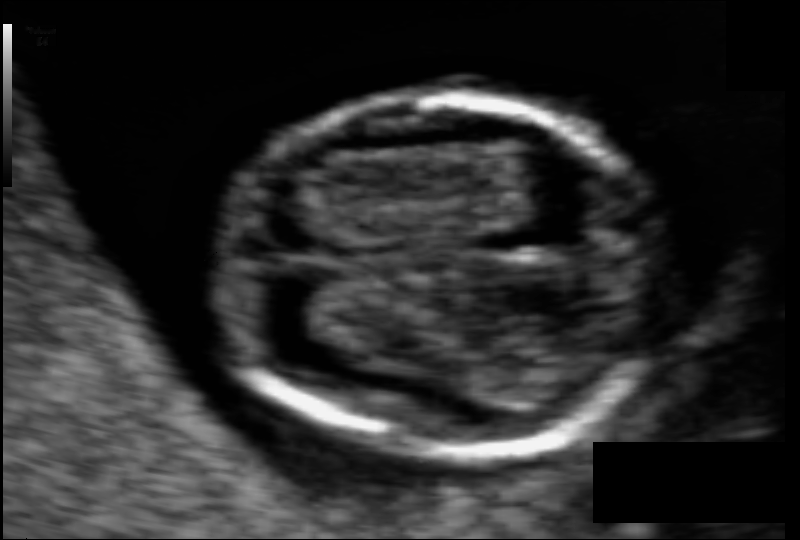
Fetal head ultrasound. Image width: 44.9 mm. Locate the fetal head.

Head: [214,98,671,450]